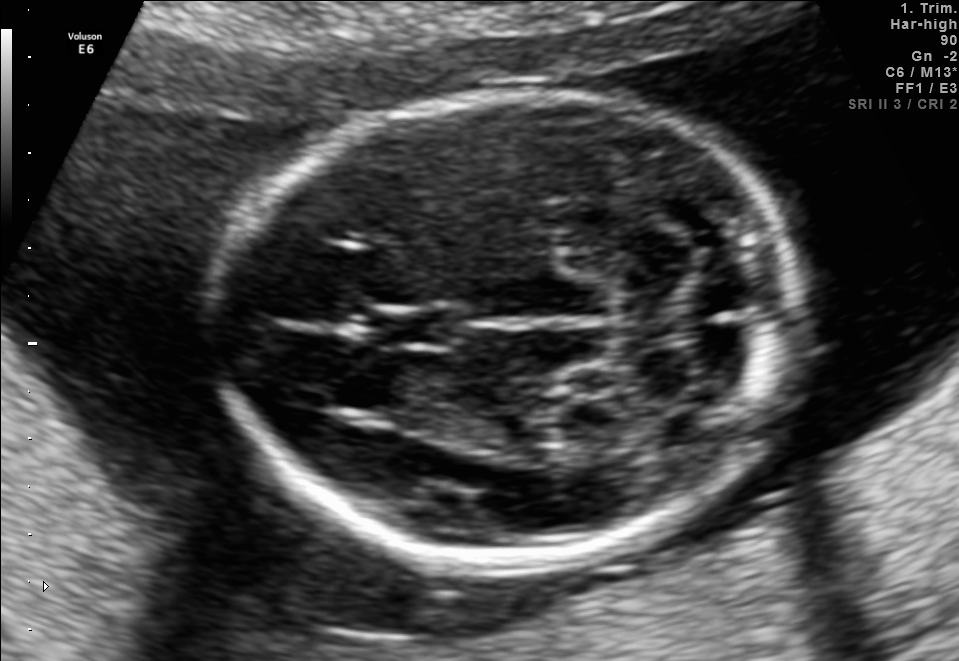
Identify the standard plane in this ultrasound image: fetal abdomen, fetal brain, fetal femur, fetal thorax, maternal cervix, or other. If it's fetal brain and one of the three standard brain planes (trans-thalamic, trans-cerebellum, trans-ventricular), name which.

Fetal brain (trans-cerebellum plane)